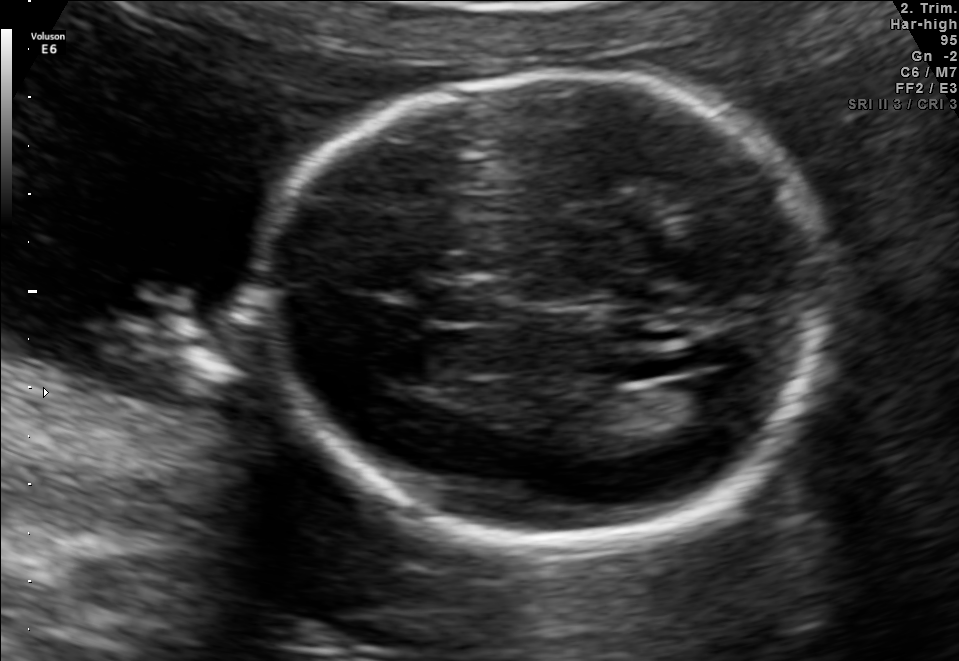
Fetal brain, trans-ventricular plane. Where is the lateral ventricle?

Lateral ventricle bounding box: [670,369,750,431]